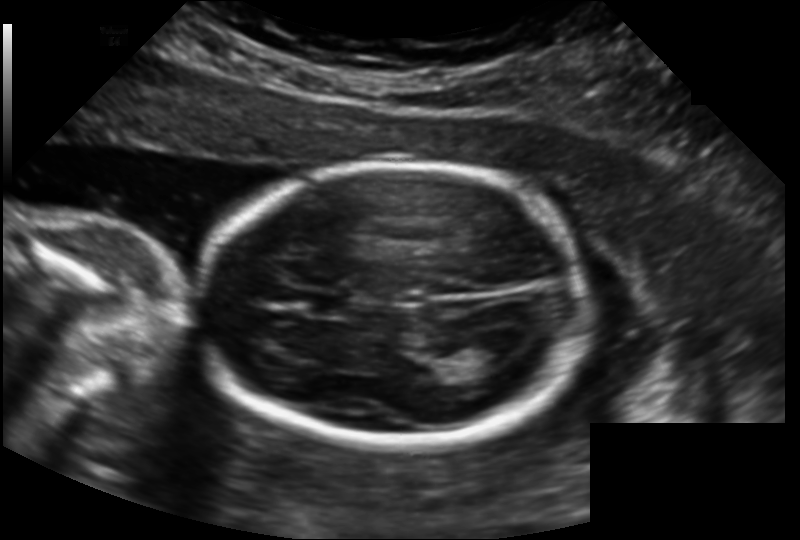
Fetal head ultrasound. Image width: 126.2 mm. Locate the lateral ventricle.

Lateral ventricle: [459,328,521,375]